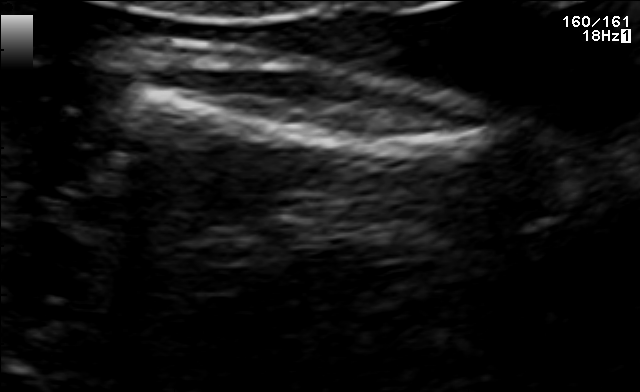
This is a 2D ultrasound frame. Does it show fetal abdomen, fetal brain, fetal femur, fetal thorax, maternal cervix, or other? If it's fetal brain and one of the three standard brain planes (trans-thalamic, trans-cerebellum, trans-ventricular), name which.

Fetal femur